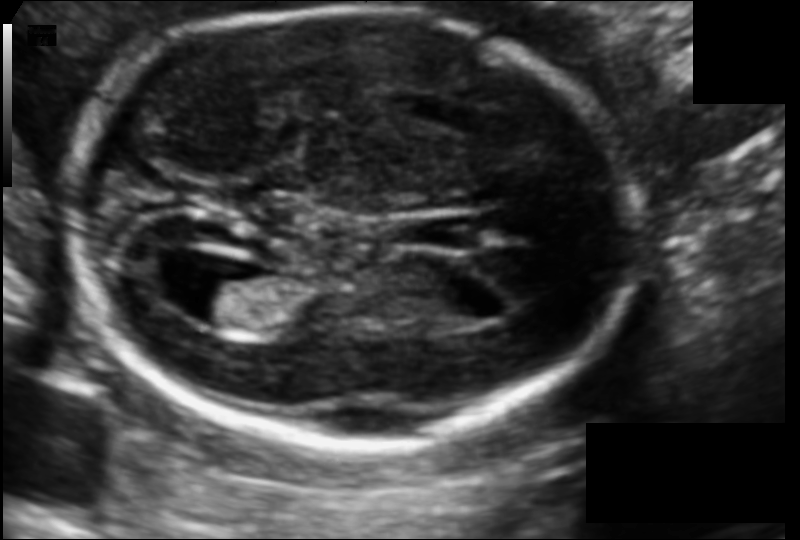
What is the fetal head circumference? Image width is 83.9 mm.

171.0 mm